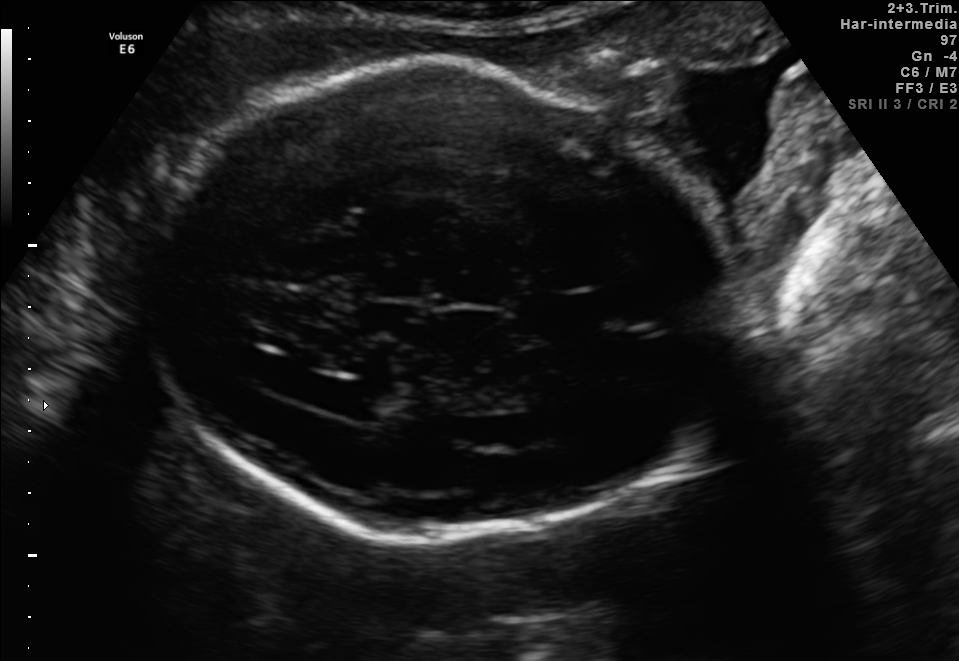
Fetal brain, trans-ventricular plane. Locate the fetal head and, if visible, the cavum septum pellucidum (CSP) and lateral ventricle (LV). Give bounding boxes as [x1,y1,x2,y2].

Head: [125,53,758,554]
Lateral ventricle: [302,370,400,426]